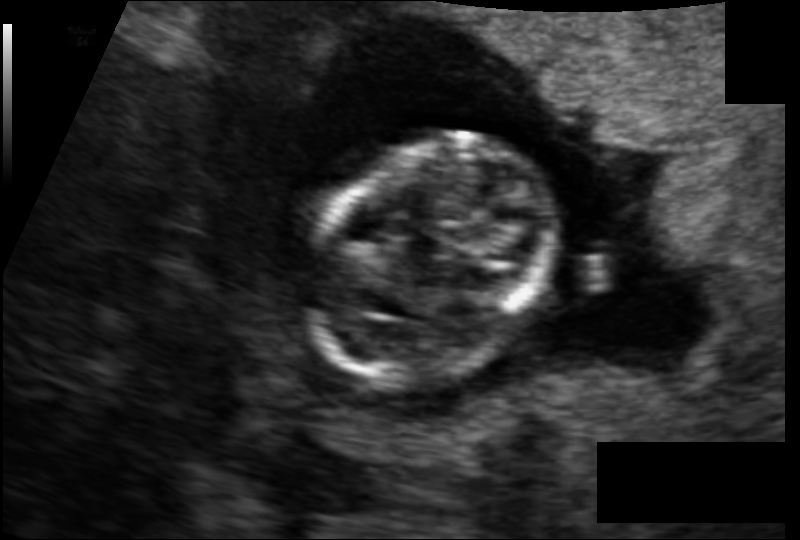
What is the fetal head circumference? Image width is 77.6 mm.

78.8 mm